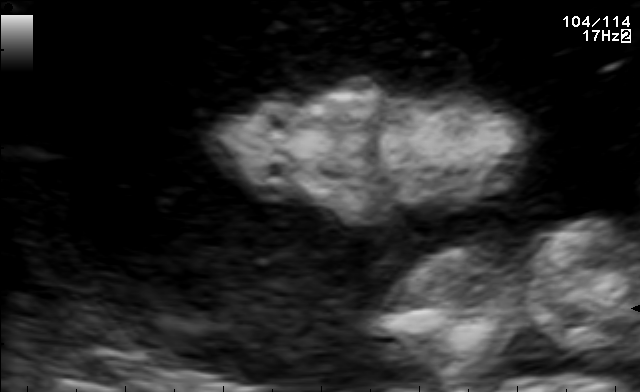
Which standard ultrasound plane is shown: fetal abdomen, fetal brain, fetal femur, fetal thorax, maternal cervix, or other? If it's fetal brain and one of the three standard brain planes (trans-thalamic, trans-cerebellum, trans-ventricular), name which.

Other